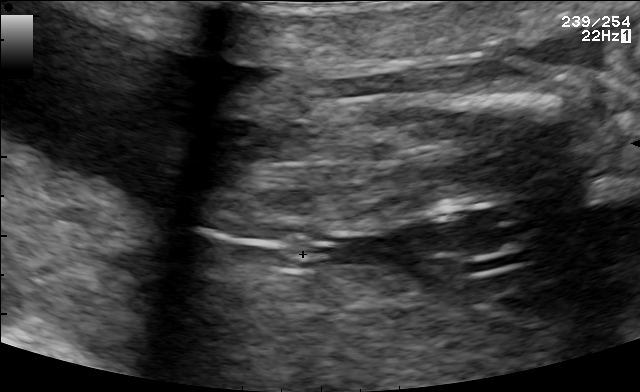
Identify the standard plane in this ultrasound image: fetal abdomen, fetal brain, fetal femur, fetal thorax, maternal cervix, or other. If it's fetal brain and one of the three standard brain planes (trans-thalamic, trans-cerebellum, trans-ventricular), name which.

Fetal femur